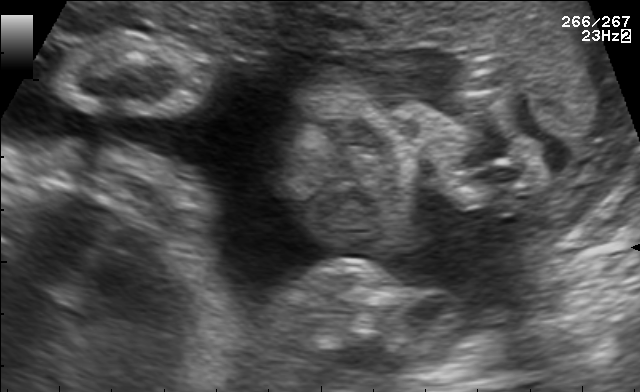
Which standard ultrasound plane is shown: fetal abdomen, fetal brain, fetal femur, fetal thorax, maternal cervix, or other? If it's fetal brain and one of the three standard brain planes (trans-thalamic, trans-cerebellum, trans-ventricular), name which.

Other